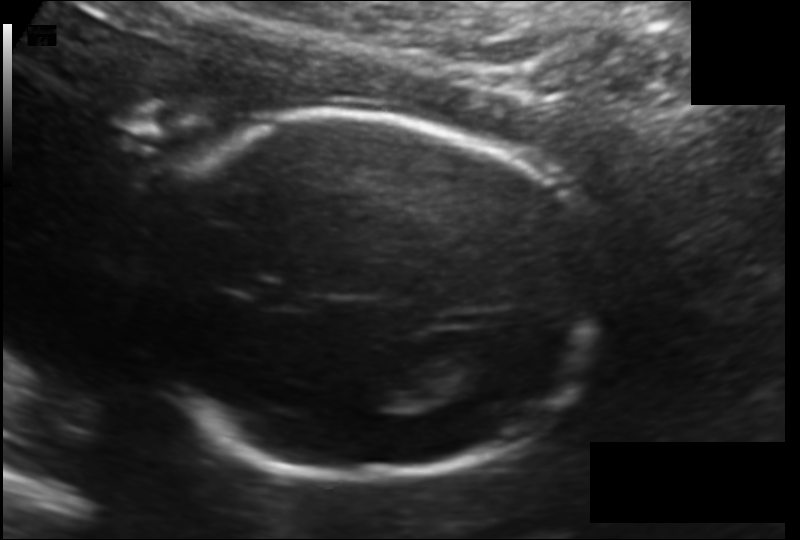
Estimate the fetal head circumference from this 2D ultrasound.

Head circumference: 181.5 mm (image width 107.8 mm).